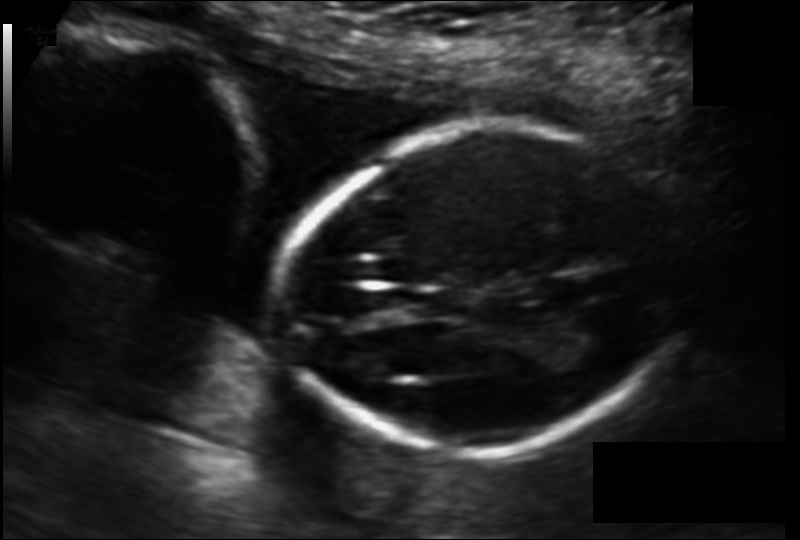
Estimate the fetal head circumference from this 2D ultrasound. Image width: 102.9 mm.

Head circumference: 156.4 mm.